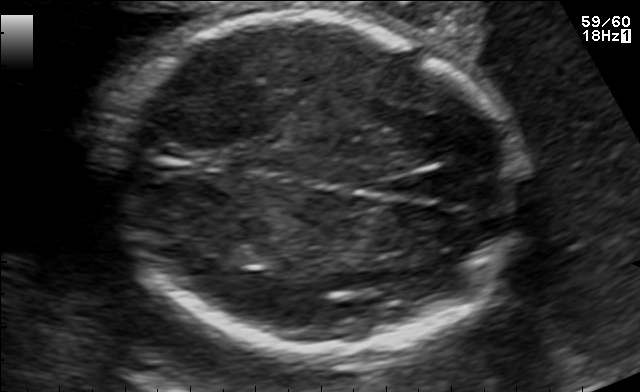
Fetal brain, trans-thalamic plane. Locate the fetal head.

Head: [105,14,523,352]